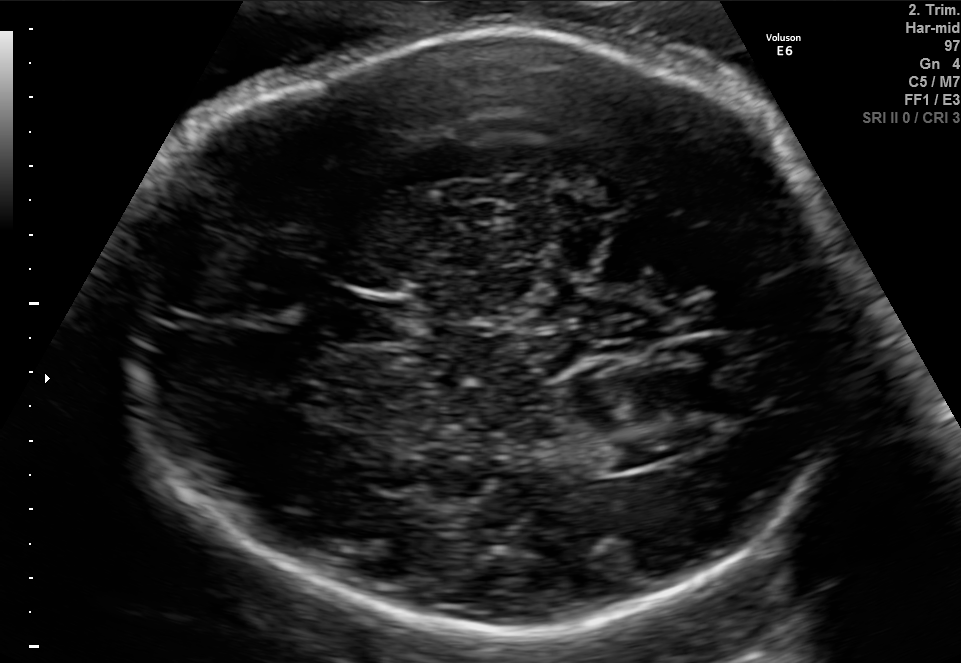
Fetal brain, trans-ventricular plane. Where is the lateral ventricle?

Lateral ventricle bounding box: [611,424,690,472]